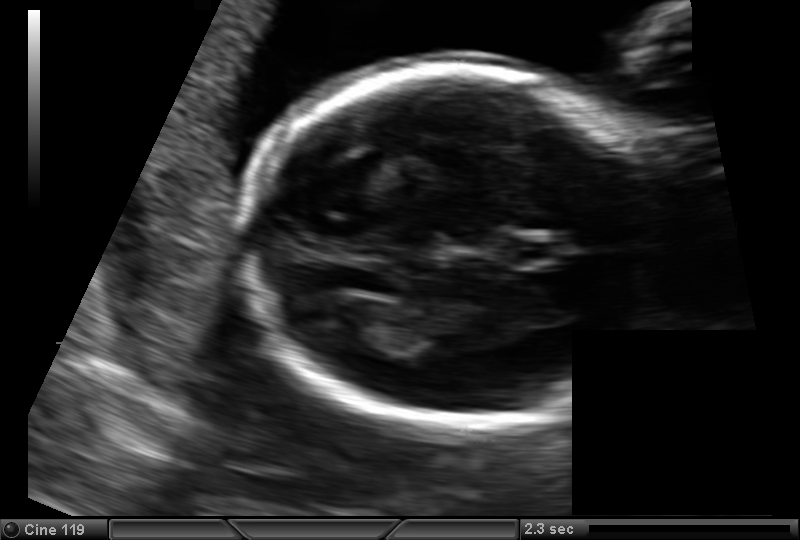
Estimate the fetal head circumference from this 2D ultrasound.

Head circumference: 168.4 mm (image width 103.2 mm).